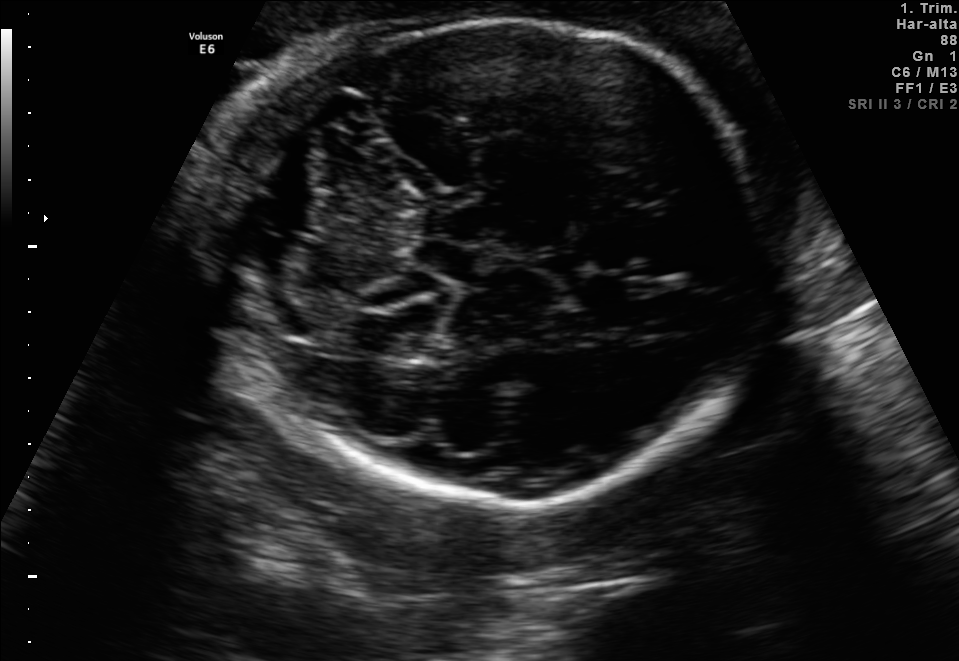
Fetal brain, trans-cerebellum plane. Where is the fetal head?

Head bounding box: [214,18,769,507]